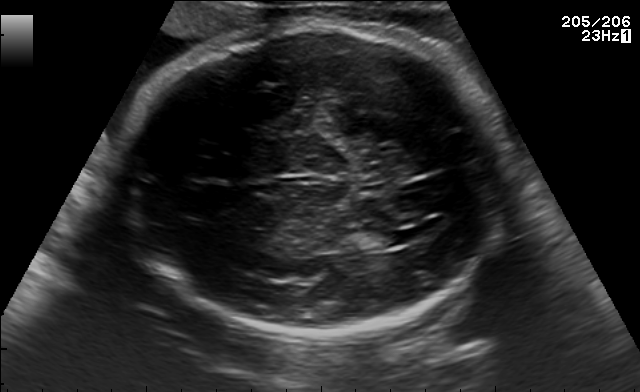
Fetal brain, trans-ventricular plane. Locate the fetal head.

Head: [123,24,511,338]